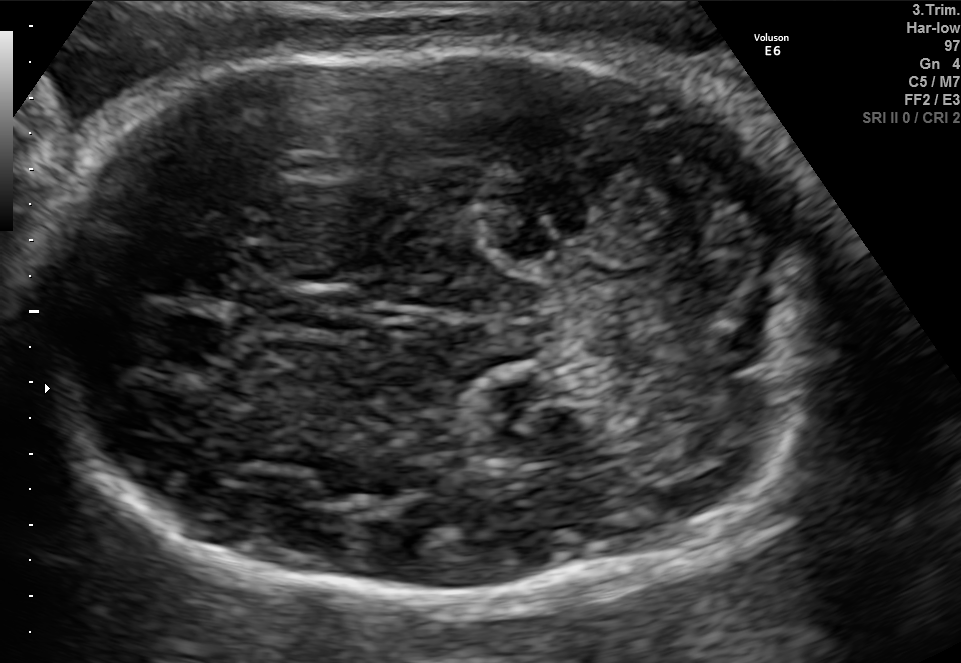
In this fetal brain, trans-cerebellum plane, give the bounding box of the fetal head.

[31,44,812,597]